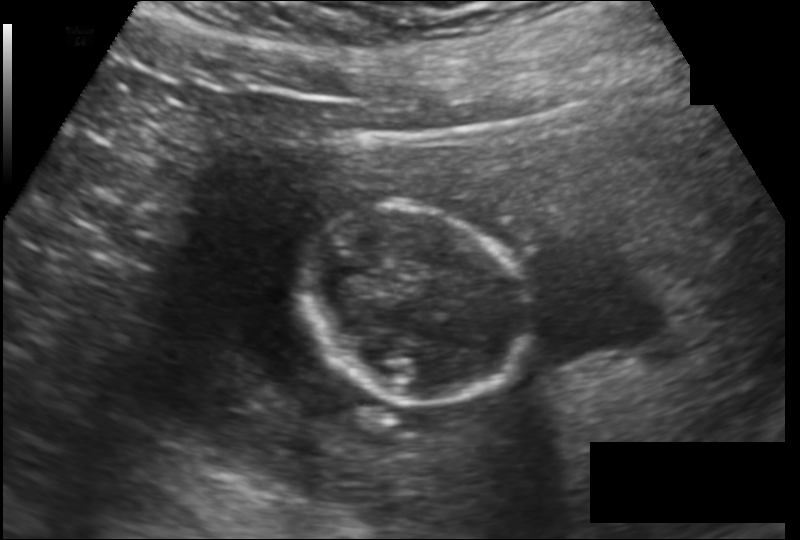
Fetal head ultrasound. Image width: 119.2 mm. Give [x1,y1,x2,y2] bounding boxes for each visible structure among: fetal head, CSP, LV.

Head: [299,203,527,405]